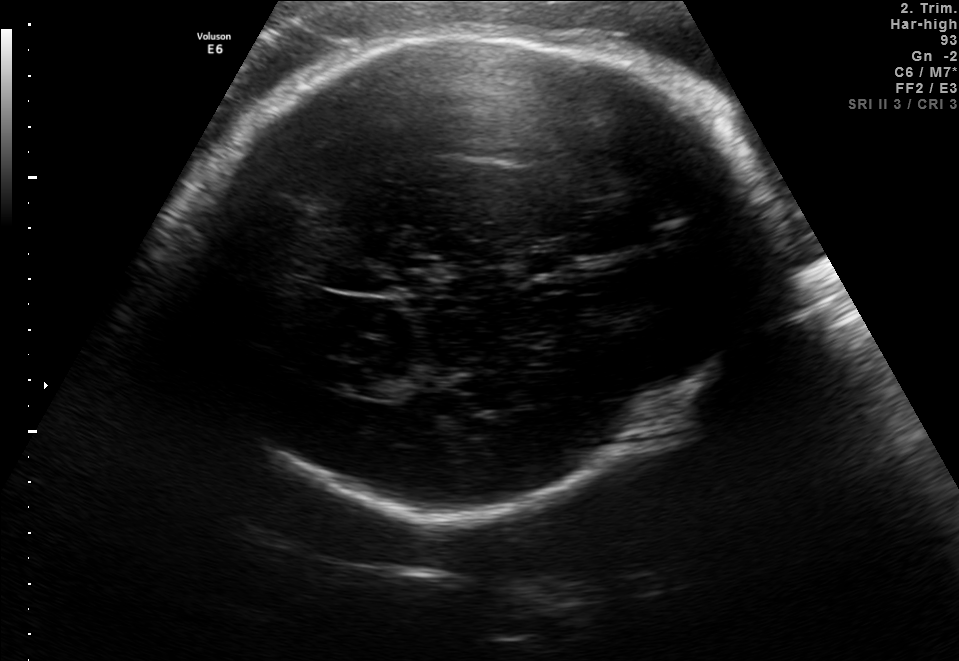
Fetal brain, trans-thalamic plane. Locate the cavum septum pellucidum.

CSP: [523,251,573,275]